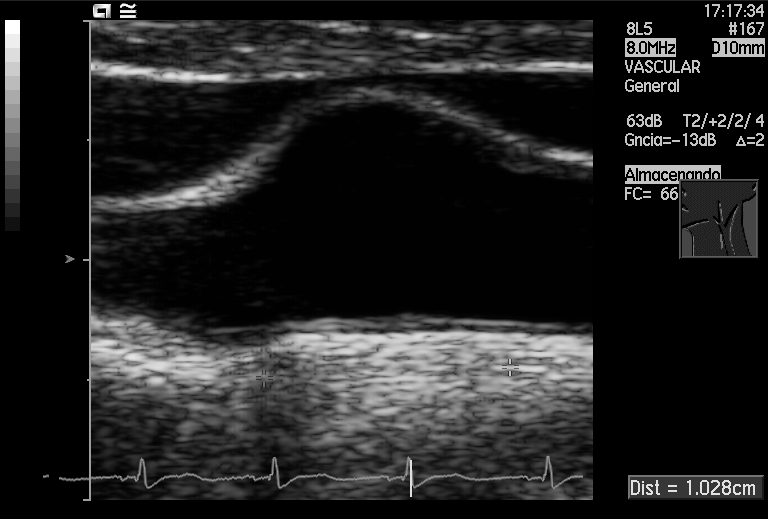
Classify this ultrasound image as one of these — fetal abdomen, fetal brain, fetal femur, fetal thorax, maternal cervix, or other. If it's fetal brain and one of the three standard brain planes (trans-thalamic, trans-cerebellum, trans-ventricular), name which.

Other